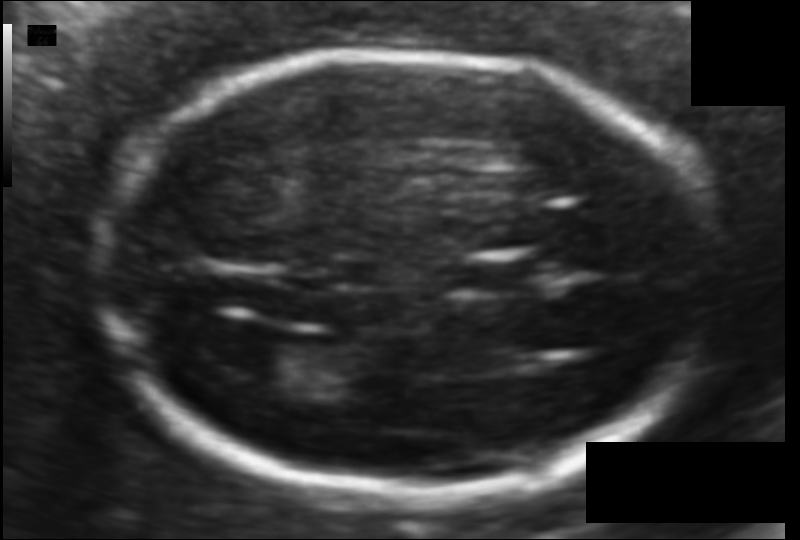
In this fetal head ultrasound, give the bounding box of the lateral ventricle. Image width: 75.4 mm.

[222,337,312,390]